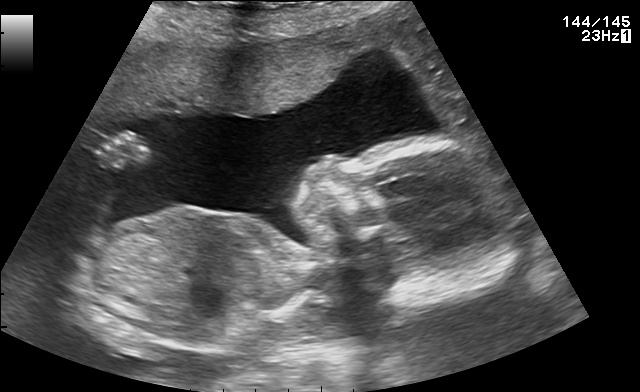
Classify this ultrasound image as one of these — fetal abdomen, fetal brain, fetal femur, fetal thorax, maternal cervix, or other. If it's fetal brain and one of the three standard brain planes (trans-thalamic, trans-cerebellum, trans-ventricular), name which.

Other